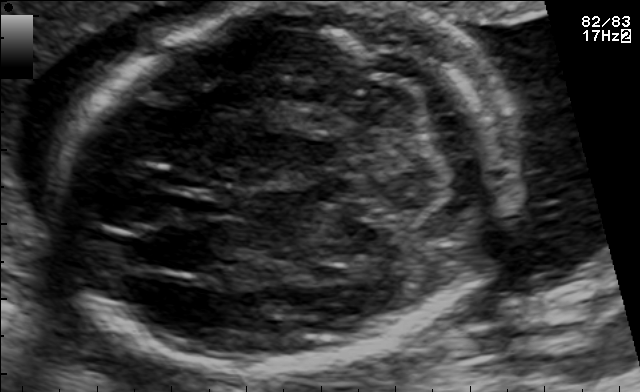
Fetal brain, trans-cerebellum plane. Locate the fetal head and, if visible, the cavum septum pellucidum (CSP) and lateral ventricle (LV). Give bounding boxes as [x1,y1,x2,y2].

Head: [49,2,523,369]